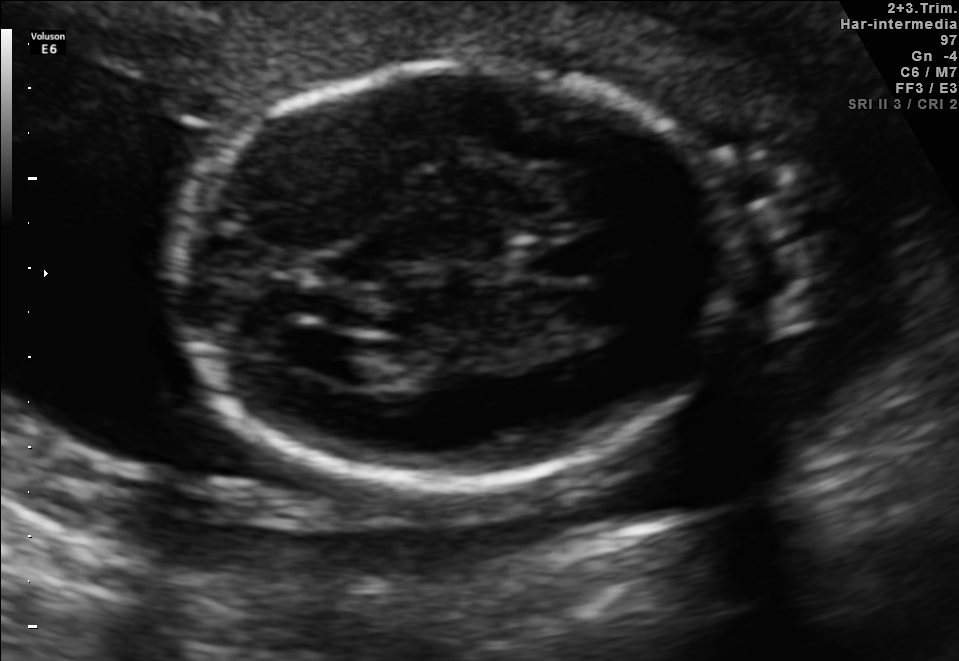
In this fetal brain, trans-ventricular plane, give bounding boxes for the head outline, cavum septum pellucidum (CSP), and lateral ventricle (LV), where visible.

Head: [158,58,759,495]
CSP: [510,239,592,278]
Lateral ventricle: [266,316,370,387]